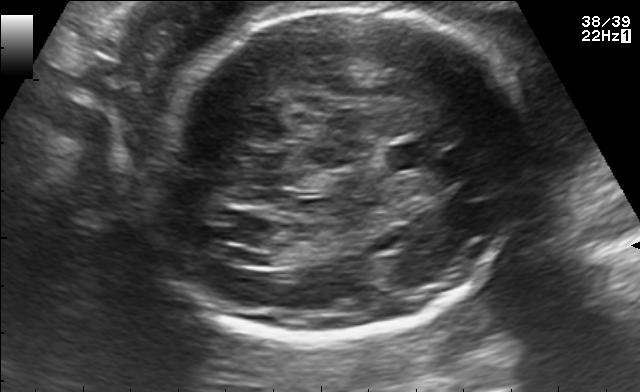
In this fetal brain, trans-ventricular plane, give bounding boxes for the head outline, cavum septum pellucidum (CSP), and lateral ventricle (LV), where visible.

Head: [140,4,532,343]